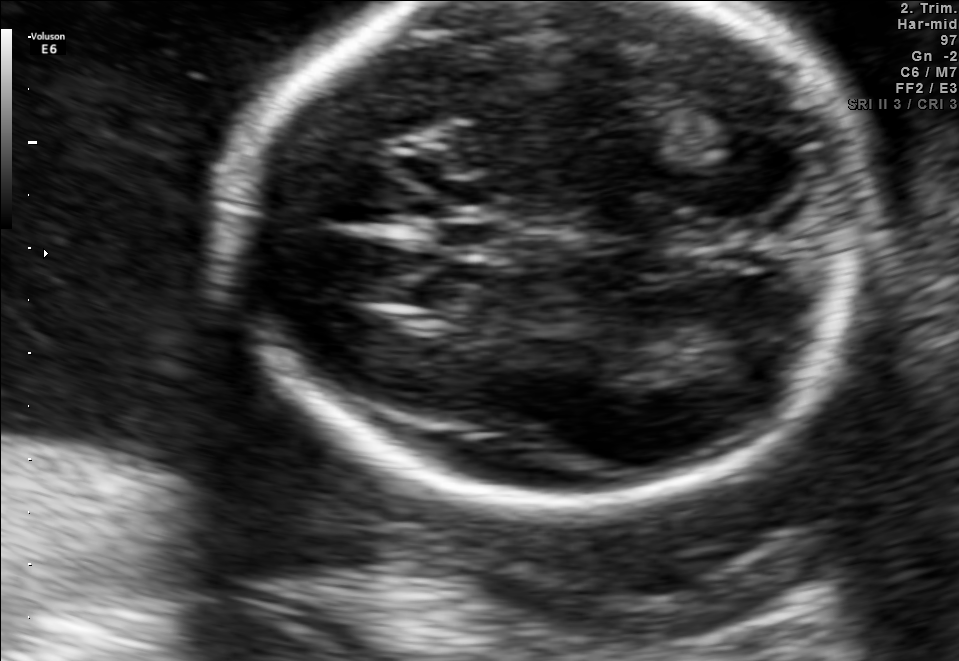
Fetal brain, trans-thalamic plane. Locate the cavum septum pellucidum.

CSP: [436,221,504,252]